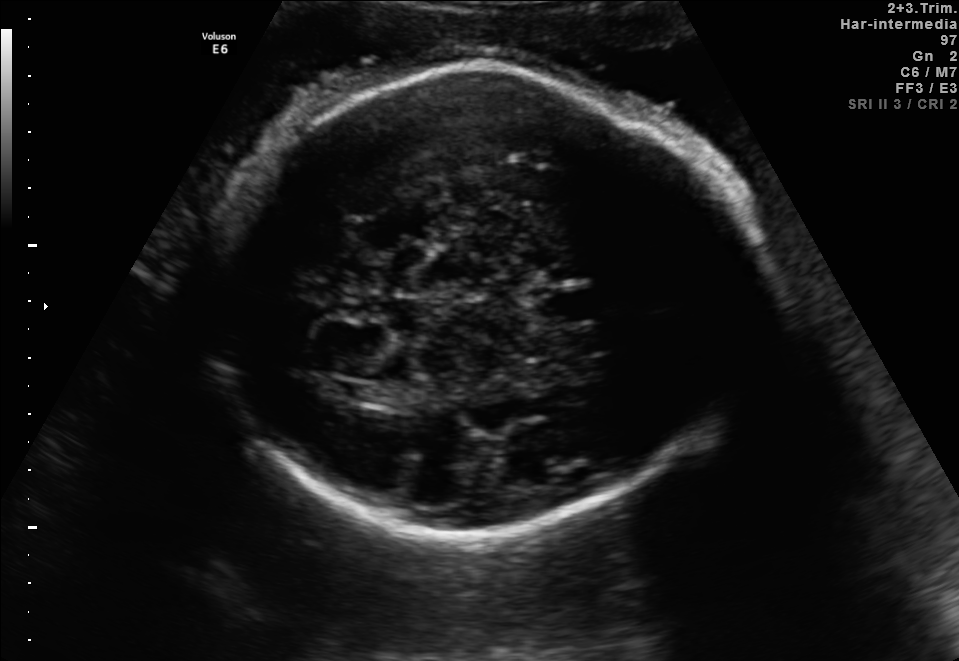
Fetal brain, trans-thalamic plane. Locate the lateral ventricle.

Lateral ventricle: [331,378,403,409]